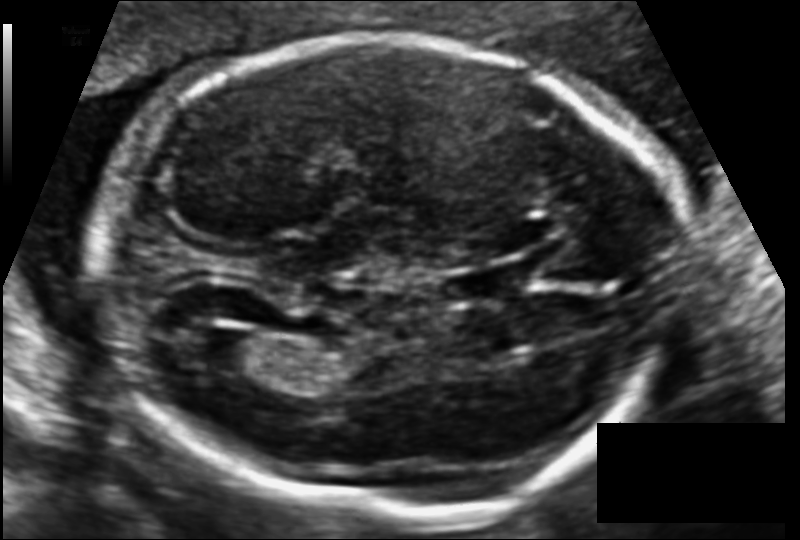
In this fetal head ultrasound, give the bounding box of the fetal head. Image width: 92.7 mm.

[99,36,676,514]